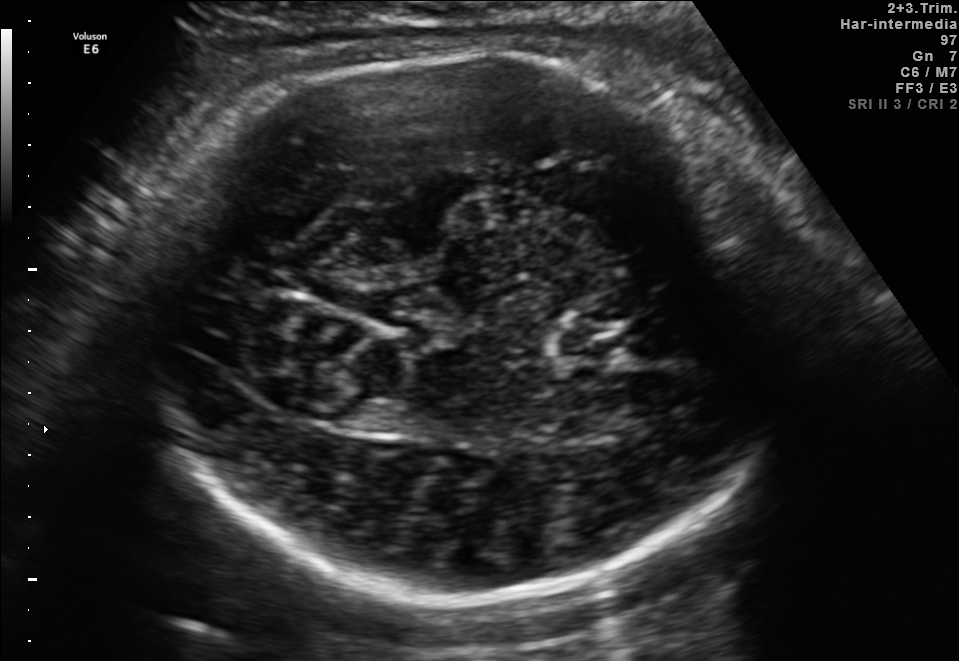
Fetal brain, trans-thalamic plane. Give [x1,y1,x2,y2] bounding boxes for each visible structure among: fetal head, CSP, LV.

Head: [140,51,797,594]